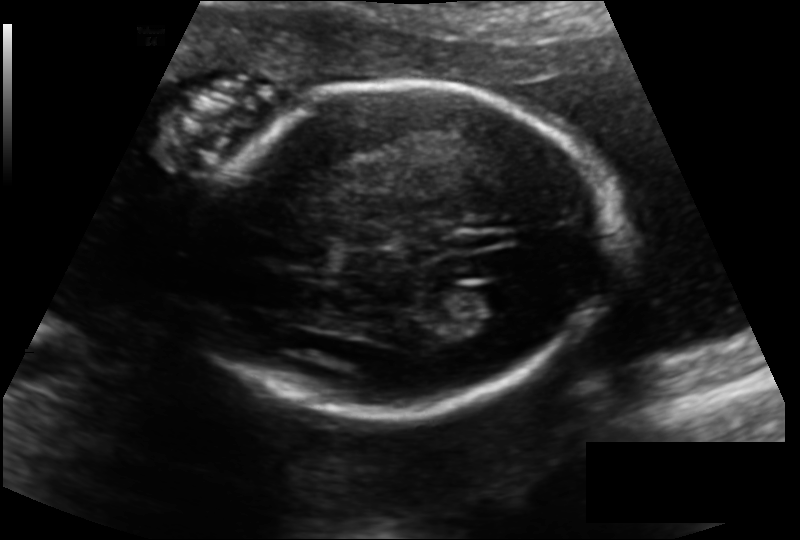
Fetal head ultrasound. Image width: 115.4 mm. Where is the fetal head?

Head bounding box: [194,82,613,416]